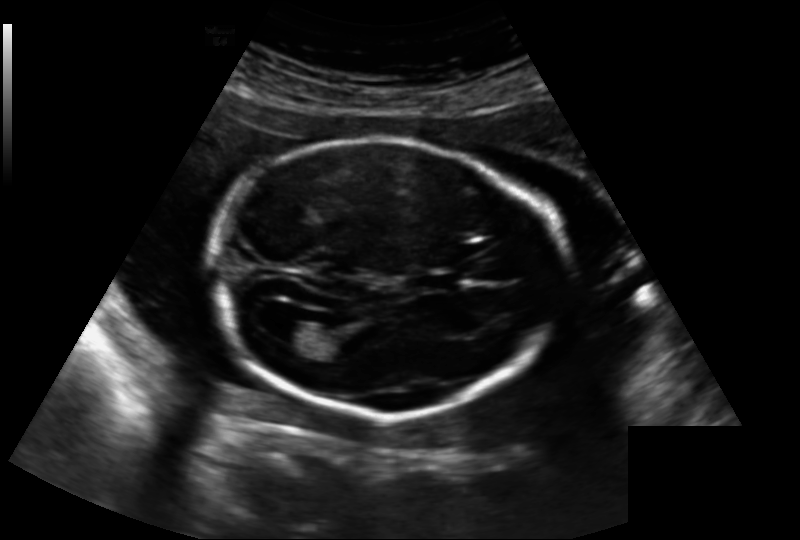
Fetal head ultrasound. Image width: 150.3 mm. Where is the lateral ventricle?

Lateral ventricle bounding box: [272,317,319,350]